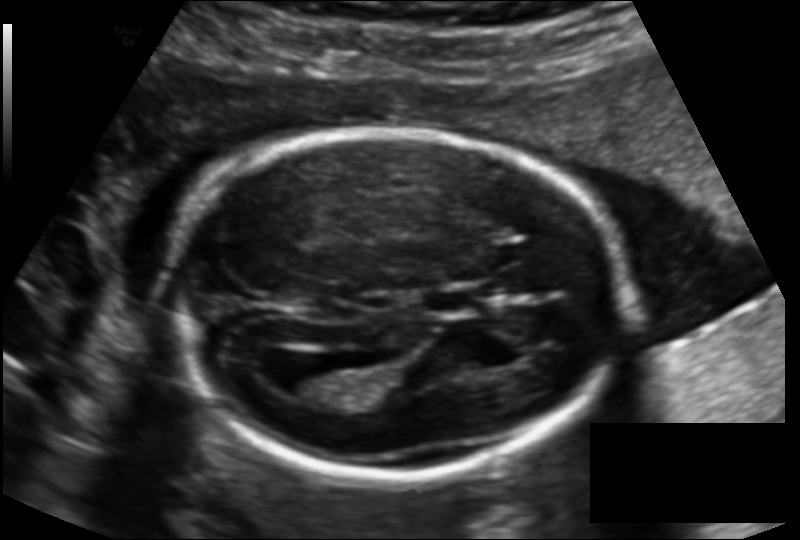
Fetal head ultrasound. Image width: 109.0 mm. Where is the fetal head?

Head bounding box: [165,130,630,475]